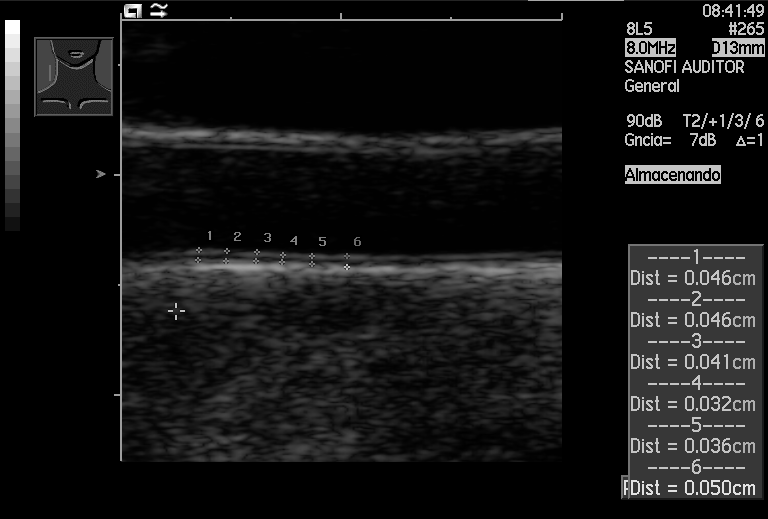
Identify the standard plane in this ultrasound image: fetal abdomen, fetal brain, fetal femur, fetal thorax, maternal cervix, or other. If it's fetal brain and one of the three standard brain planes (trans-thalamic, trans-cerebellum, trans-ventricular), name which.

Other